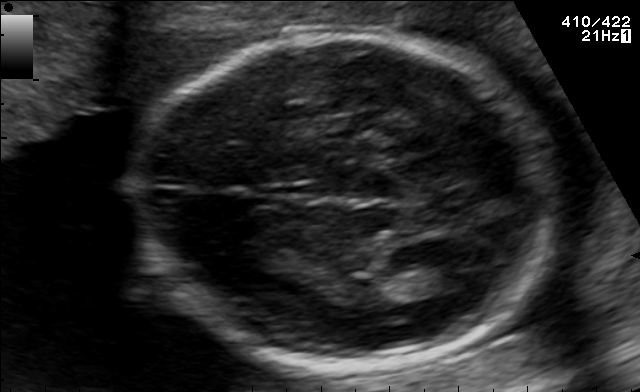
Fetal brain, trans-thalamic plane. Locate the fetal head and, if visible, the cavum septum pellucidum (CSP) and lateral ventricle (LV). Give bounding boxes as [x1,y1,x2,y2].

Head: [135,34,557,365]
Lateral ventricle: [415,247,494,299]